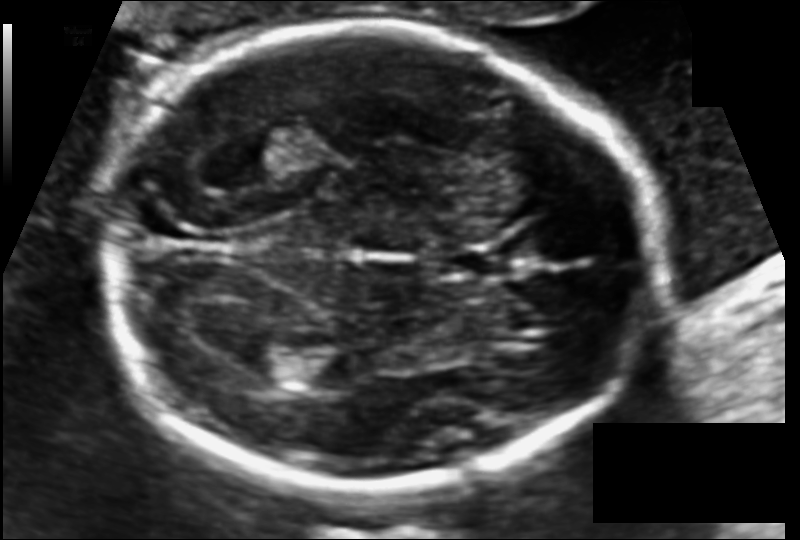
In this fetal head ultrasound, give the bounding box of the cavum septum pellucidum. Image width: 87.7 mm.

[438,242,513,281]